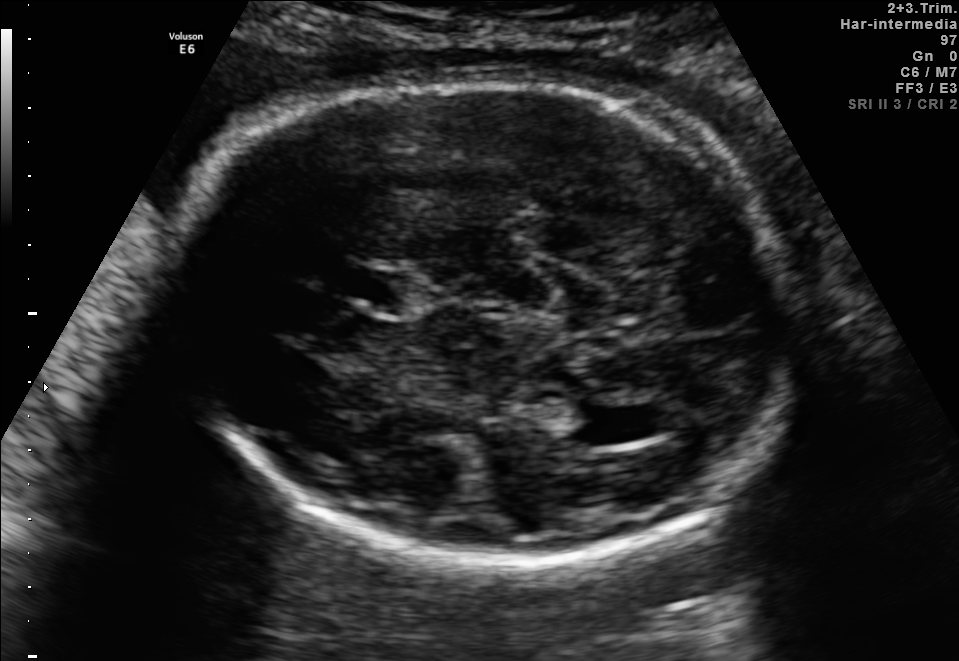
In this fetal brain, trans-ventricular plane, give the bounding box of the fetal head.

[159,71,814,570]